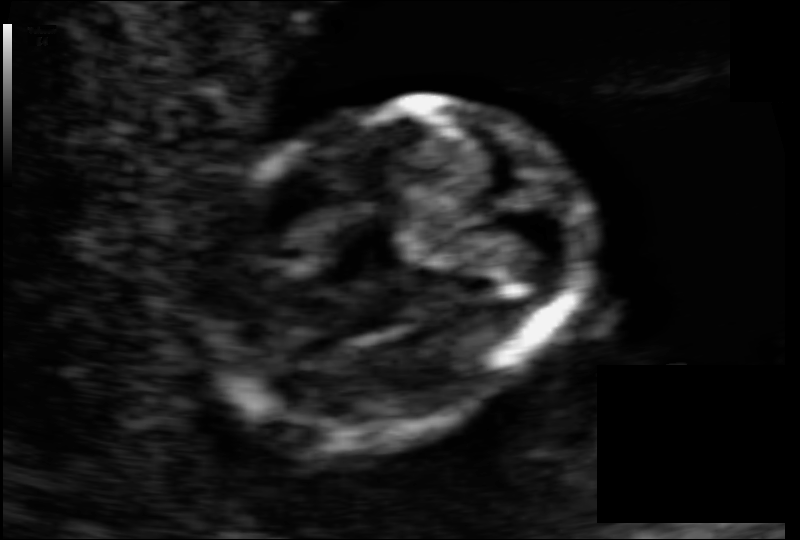
Measure the fetal head circumference shown in this ultrasound image. Image width: 55.0 mm.

Head circumference: 81.4 mm.